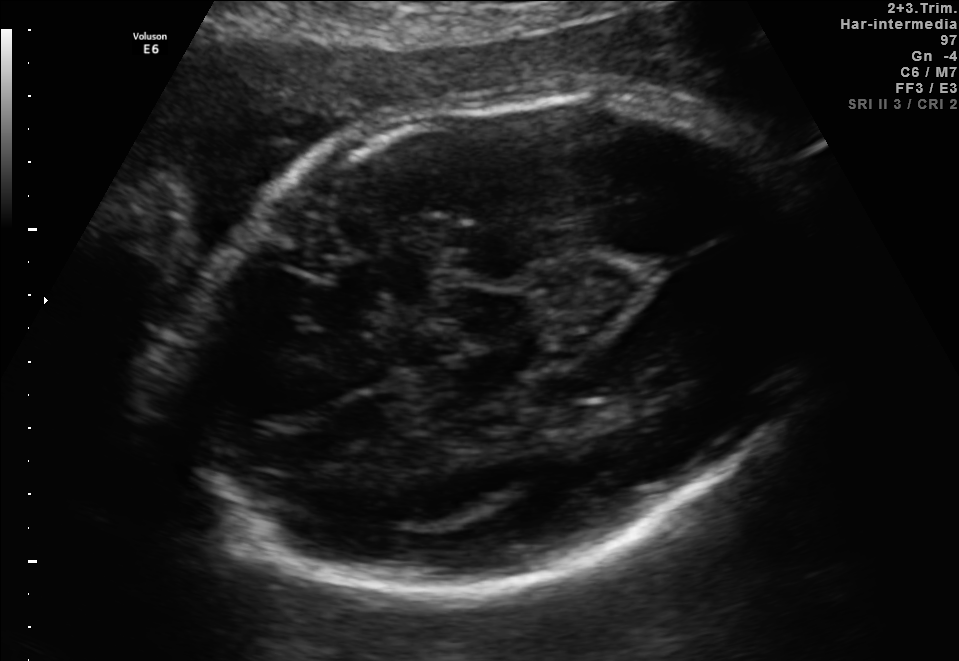
Fetal brain, trans-thalamic plane. Locate the fetal head.

Head: [174,91,819,590]